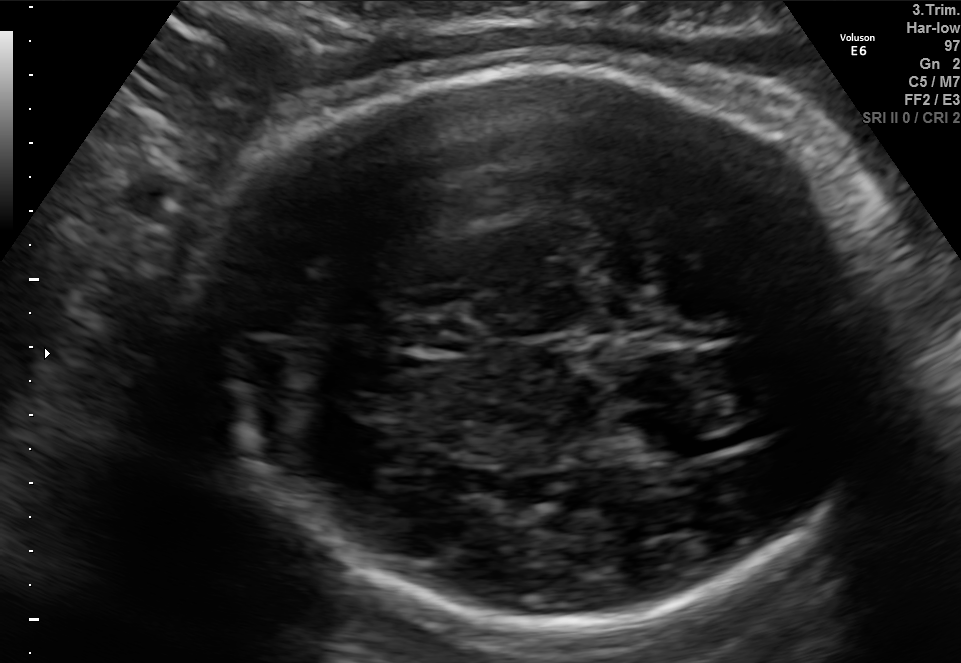
Fetal brain, trans-thalamic plane. Where is the cavum septum pellucidum?

CSP bounding box: [402,321,476,352]